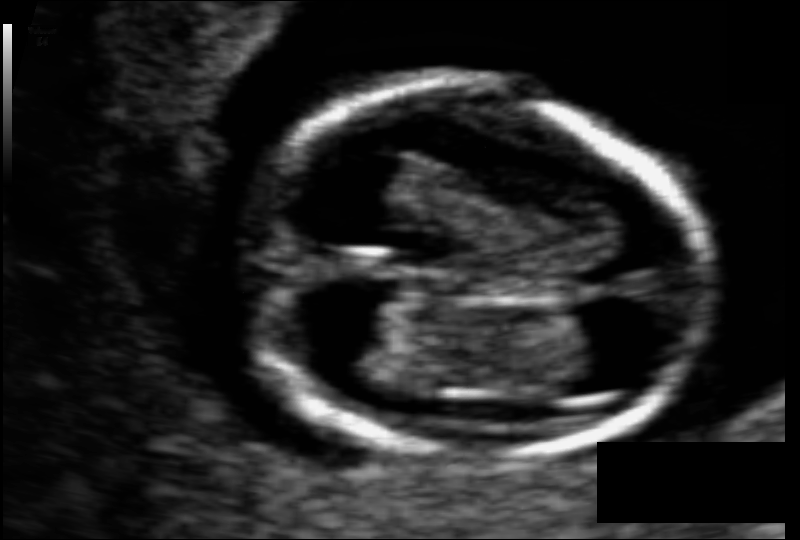
In this fetal head ultrasound, give bounding boxes for the head outline, cavum septum pellucidum (CSP), and lateral ventricle (LV), where visible. Image width: 50.4 mm.

Head: [244,83,706,459]